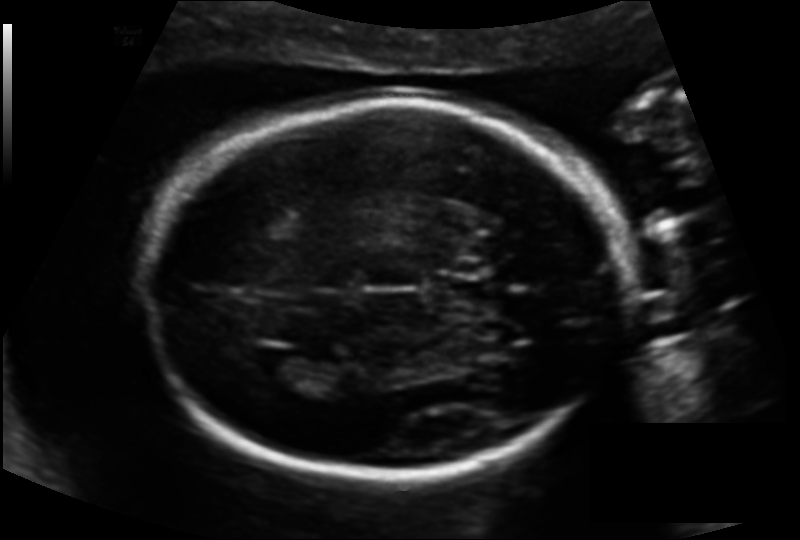
Fetal head ultrasound. Image width: 107.7 mm. Locate the fetal head and, if visible, the cavum septum pellucidum (CSP) and lateral ventricle (LV). Give bounding boxes as [x1,y1,x2,y2].

Head: [143,101,631,476]
Lateral ventricle: [241,338,315,392]